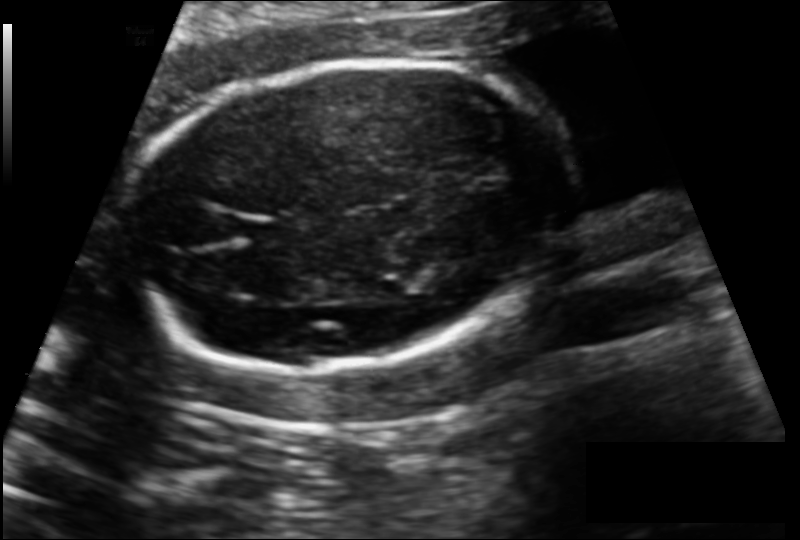
Fetal head ultrasound. Image width: 111.1 mm. Give [x1,y1,x2,y2] bounding boxes for each visible structure among: fetal head, CSP, LV.

Head: [124,59,569,370]